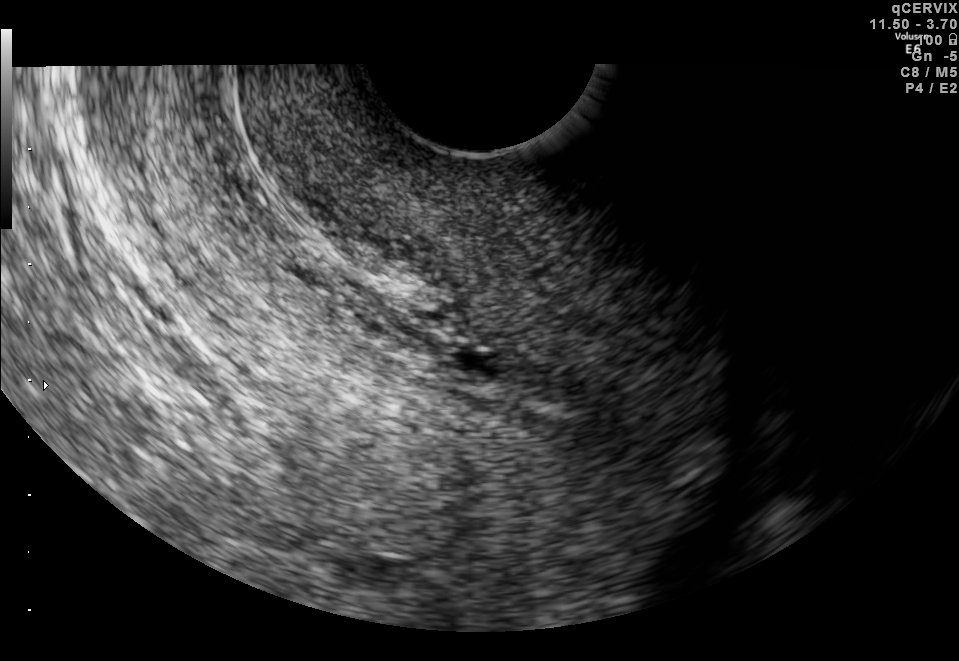
Identify the standard plane in this ultrasound image: fetal abdomen, fetal brain, fetal femur, fetal thorax, maternal cervix, or other. If it's fetal brain and one of the three standard brain planes (trans-thalamic, trans-cerebellum, trans-ventricular), name which.

Maternal cervix